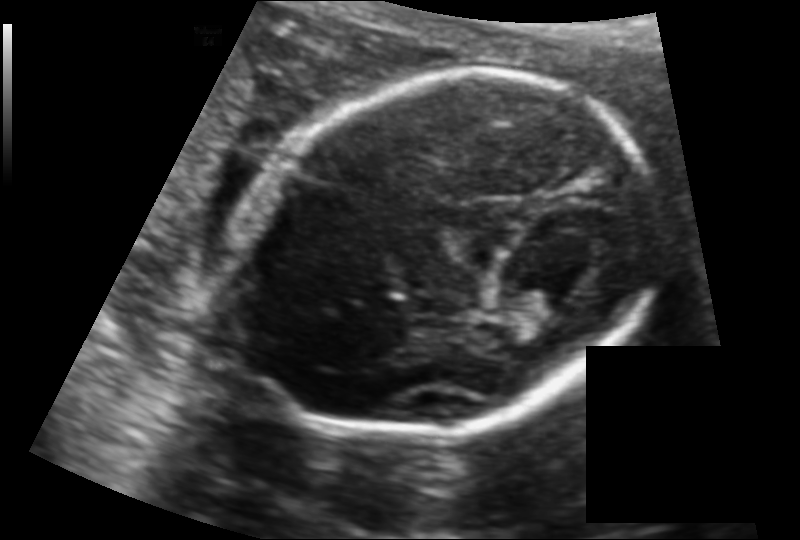
Fetal head ultrasound. Image width: 103.7 mm. Locate the fetal head.

Head: [222,70,652,437]